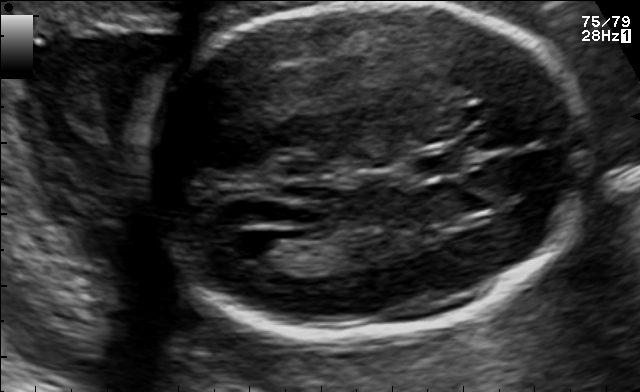
Classify this ultrasound image as one of these — fetal abdomen, fetal brain, fetal femur, fetal thorax, maternal cervix, or other. If it's fetal brain and one of the three standard brain planes (trans-thalamic, trans-cerebellum, trans-ventricular), name which.

Fetal brain (trans-ventricular plane)